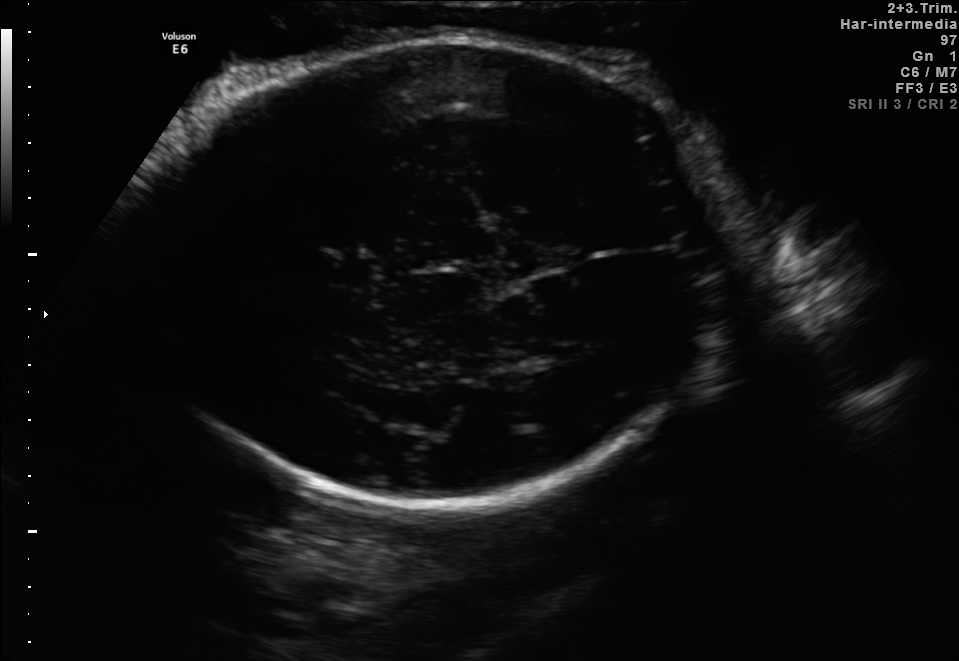
Fetal brain, trans-thalamic plane. Give [x1,y1,x2,y2] bounding boxes for each visible structure among: fetal head, CSP, LV.

Head: [137,34,726,509]